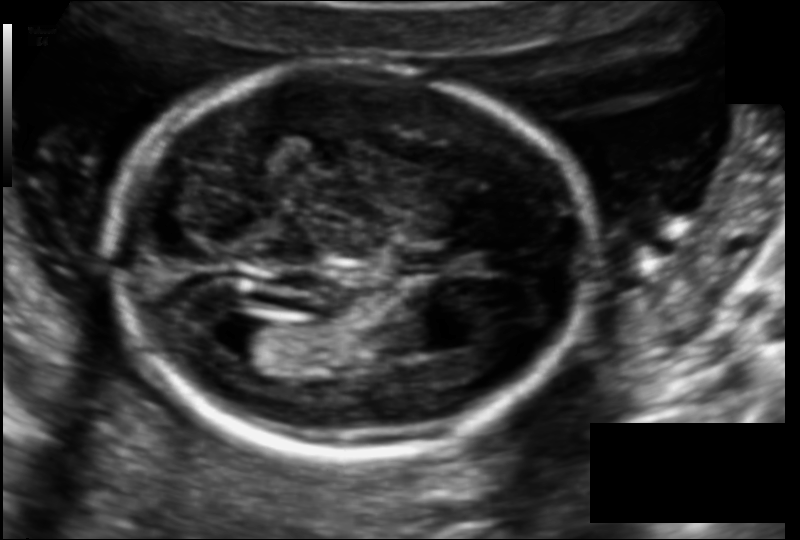
Estimate the fetal head circumference from this 2D ultrasound.

Head circumference: 160.7 mm (image width 91.5 mm).